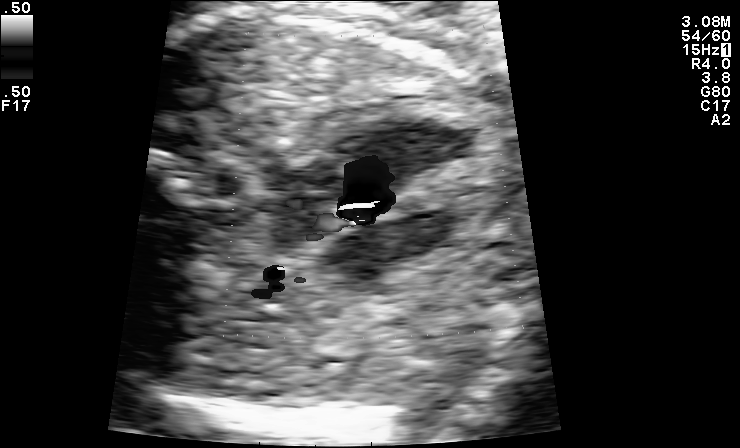
Which standard ultrasound plane is shown: fetal abdomen, fetal brain, fetal femur, fetal thorax, maternal cervix, or other? If it's fetal brain and one of the three standard brain planes (trans-thalamic, trans-cerebellum, trans-ventricular), name which.

Other